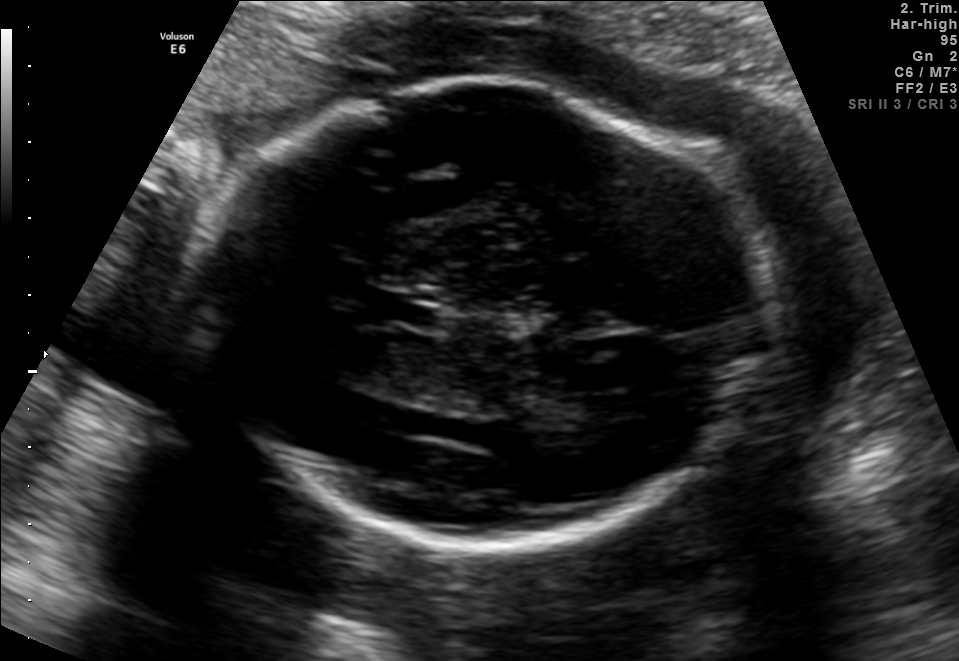
Fetal brain, trans-thalamic plane. Give [x1,y1,x2,y2] bounding boxes for each visible structure among: fetal head, CSP, LV.

Head: [185,85,776,556]
CSP: [370,289,441,328]
Lateral ventricle: [559,392,612,429]